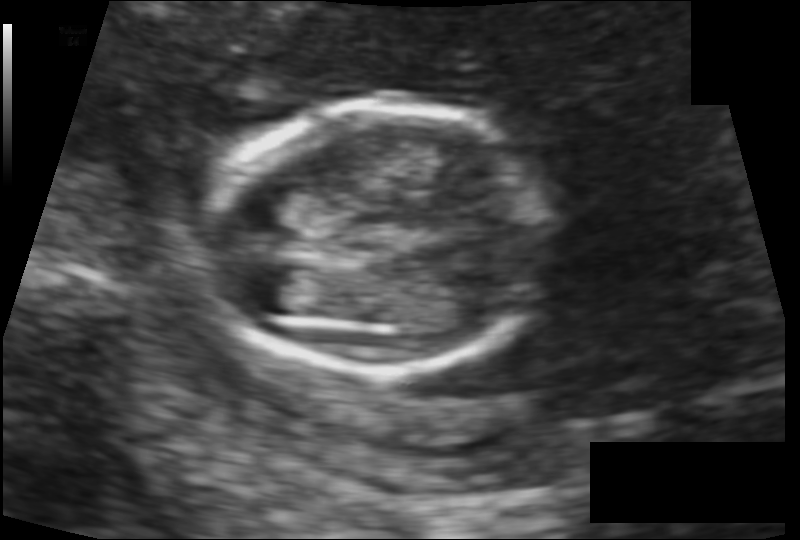
Fetal head ultrasound. Image width: 88.5 mm. Locate the fetal head.

Head: [203,106,547,373]